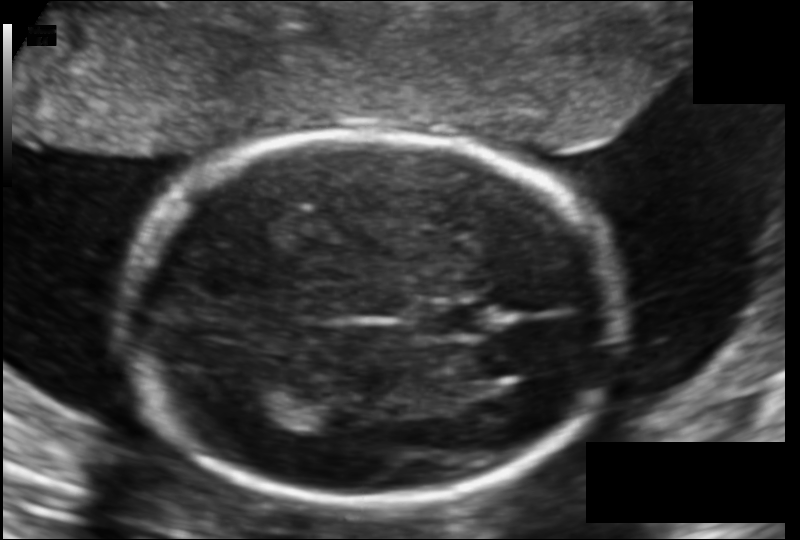
Fetal head ultrasound. Image width: 98.4 mm. Locate the fetal head.

Head: [125,134,618,506]